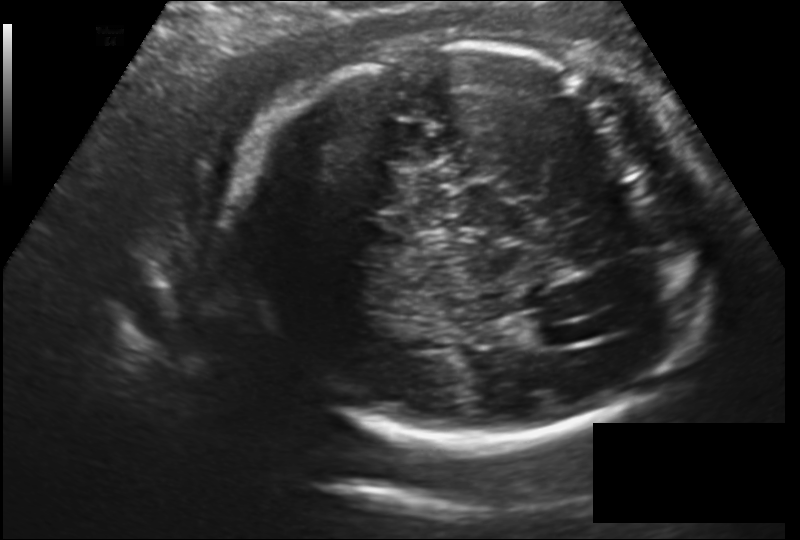
Fetal head ultrasound. Image width: 142.0 mm. Locate the fetal head.

Head: [234,43,712,444]